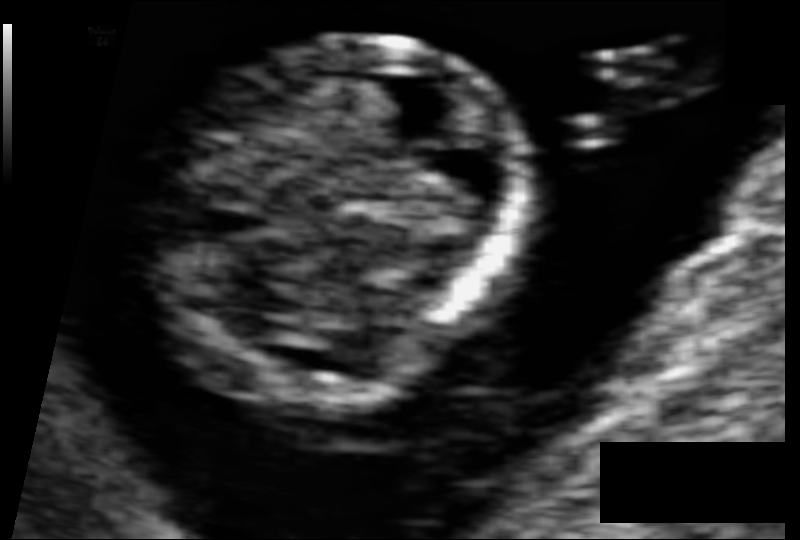
Estimate the fetal head circumference from this 2D ultrasound. Image width: 43.4 mm.

Head circumference: 64.3 mm.